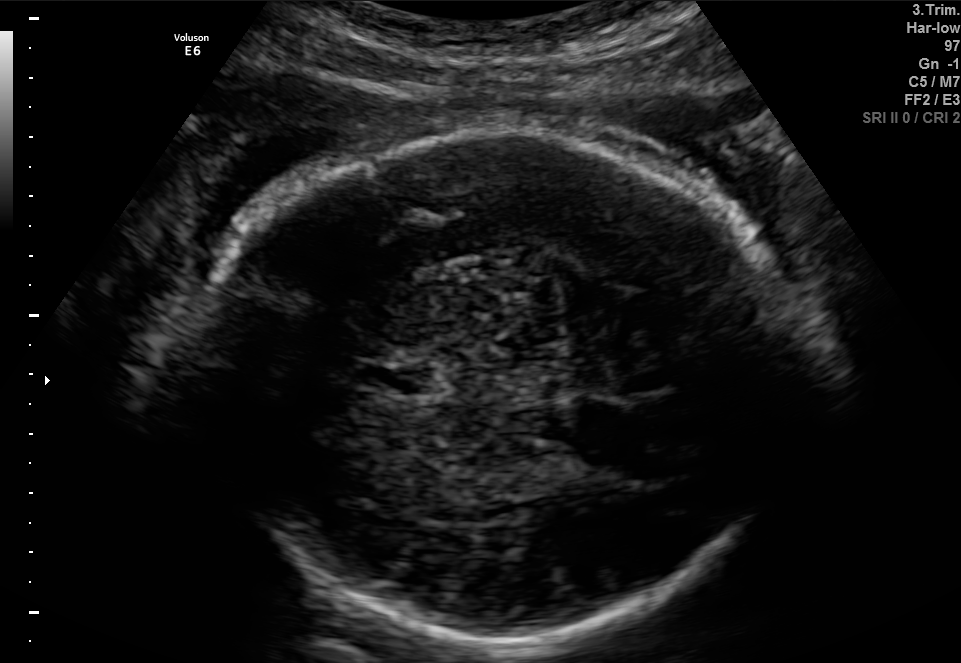
Fetal brain, trans-thalamic plane. Locate the fetal head.

Head: [188,130,809,643]